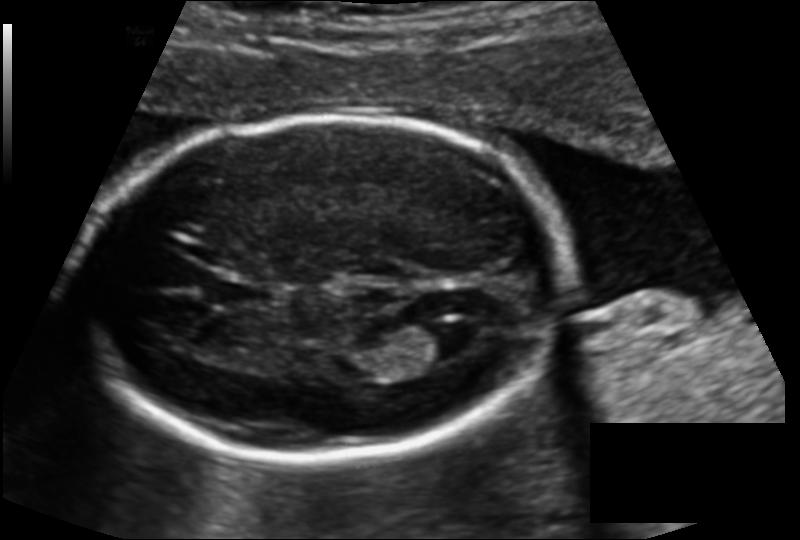
From this fetal ultrasound, estimate the head circumference (image width 109.1 mm).

Head circumference: 183.1 mm.